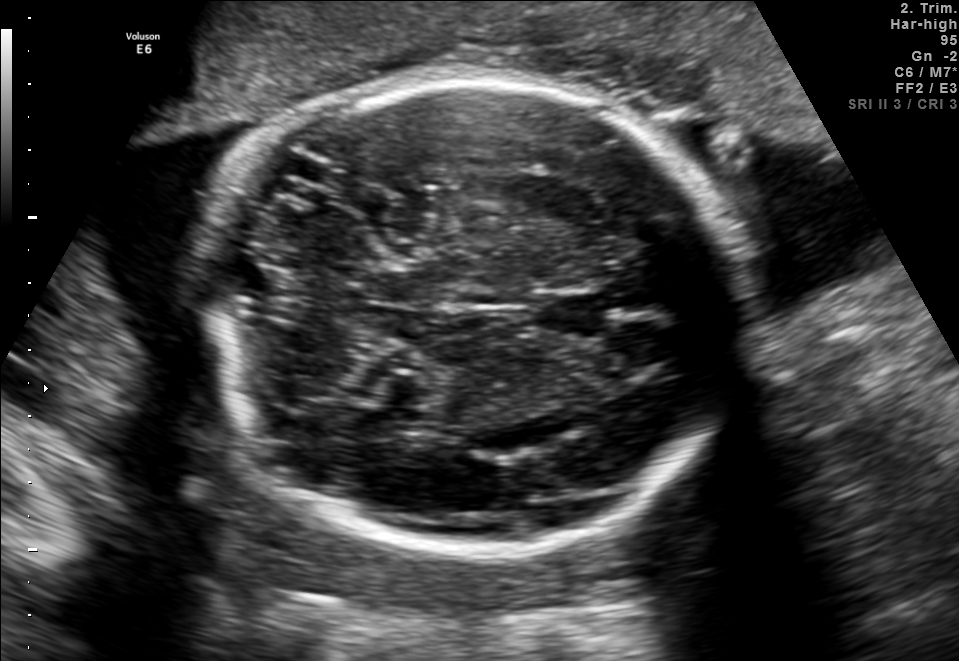
In this fetal brain, trans-cerebellum plane, give the bounding box of the cavum septum pellucidum.

[536,292,603,339]